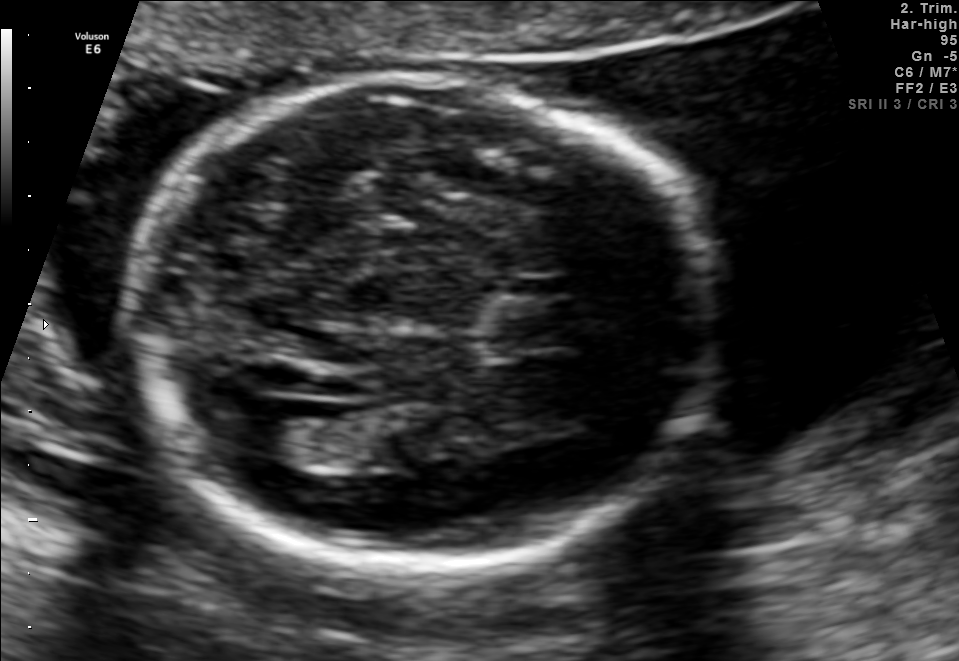
Fetal brain, trans-ventricular plane. Locate the cavum septum pellucidum.

CSP: [472,295,582,351]